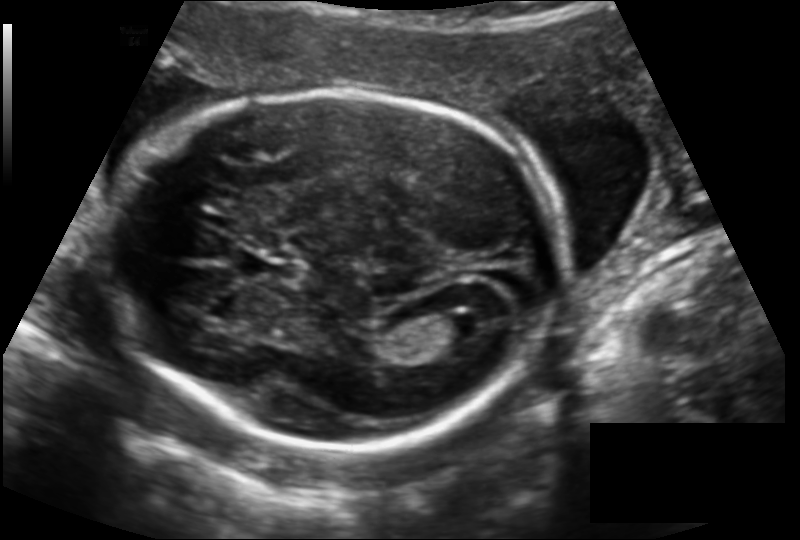
Measure the fetal head circumference shown in this ultrasound image. Image width: 113.5 mm.

Head circumference: 185.9 mm.